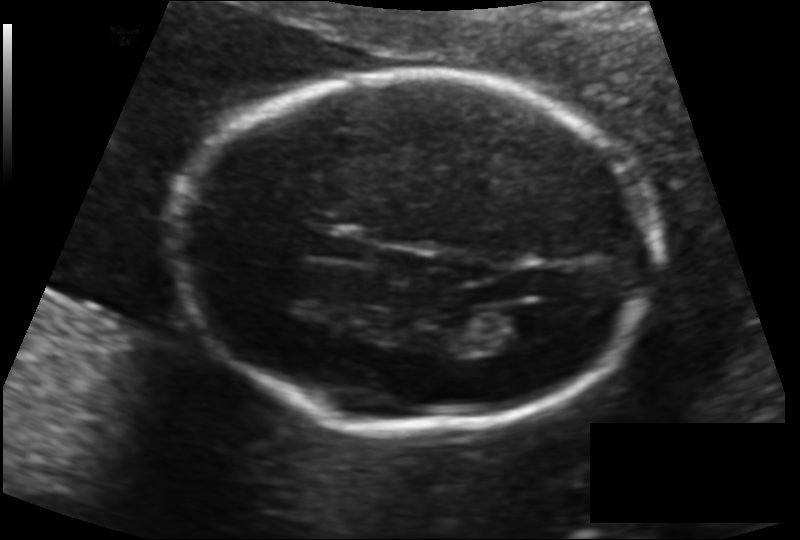
Fetal head ultrasound. Image width: 107.4 mm. Where is the fetal head?

Head bounding box: [182,71,658,428]